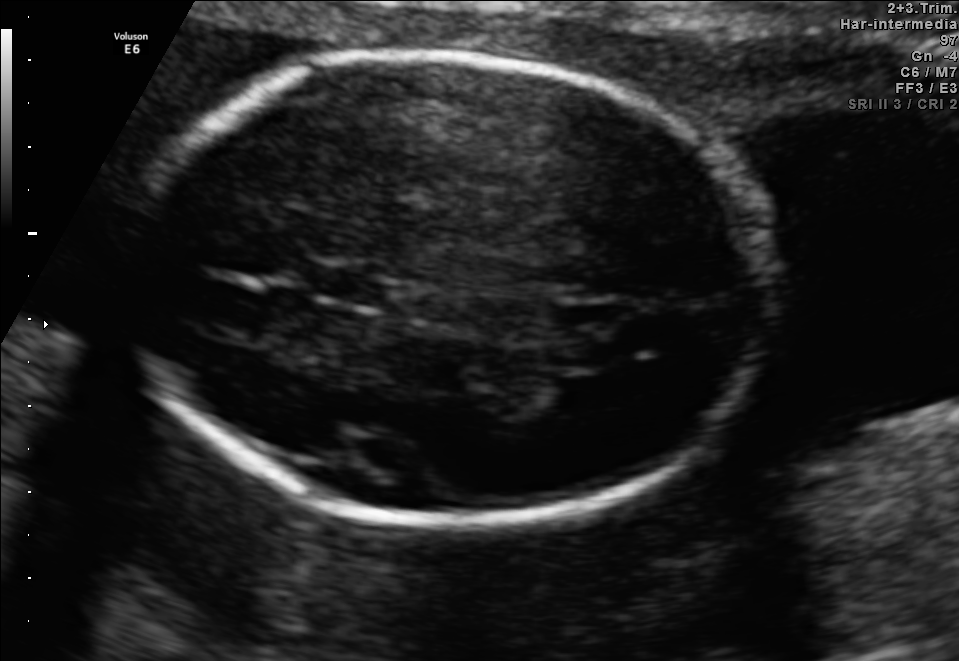
Fetal brain, trans-thalamic plane. Give [x1,y1,x2,y2] bounding boxes for each visible structure among: fetal head, CSP, LV.

Head: [123,54,770,523]
CSP: [313,261,388,311]